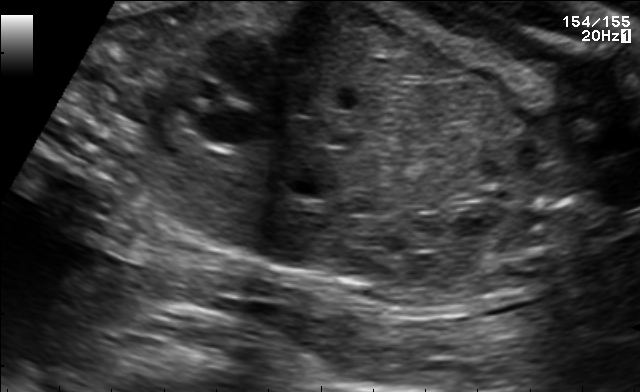
Identify the standard plane in this ultrasound image: fetal abdomen, fetal brain, fetal femur, fetal thorax, maternal cervix, or other. If it's fetal brain and one of the three standard brain planes (trans-thalamic, trans-cerebellum, trans-ventricular), name which.

Other